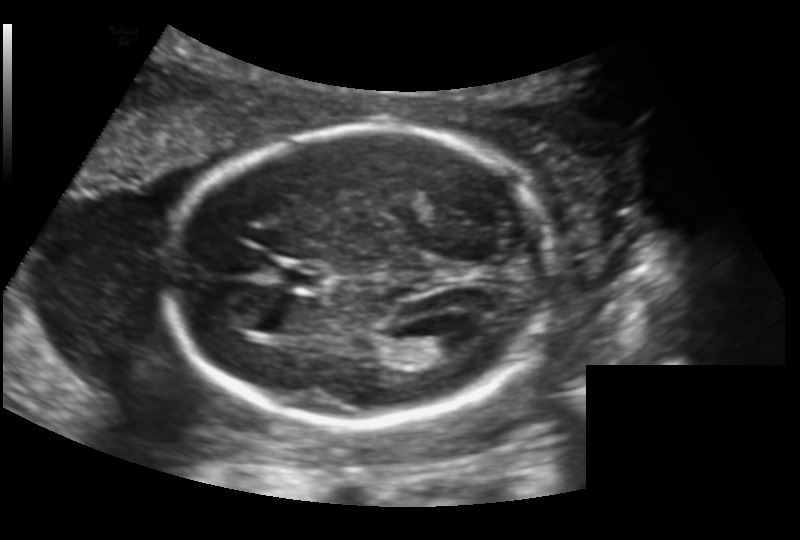
Fetal head ultrasound. Image width: 125.0 mm. Give [x1,y1,x2,y2] bounding boxes for each visible structure among: fetal head, CSP, LV.

Head: [169,127,548,428]
CSP: [272,258,329,295]
Lateral ventricle: [414,323,472,366]